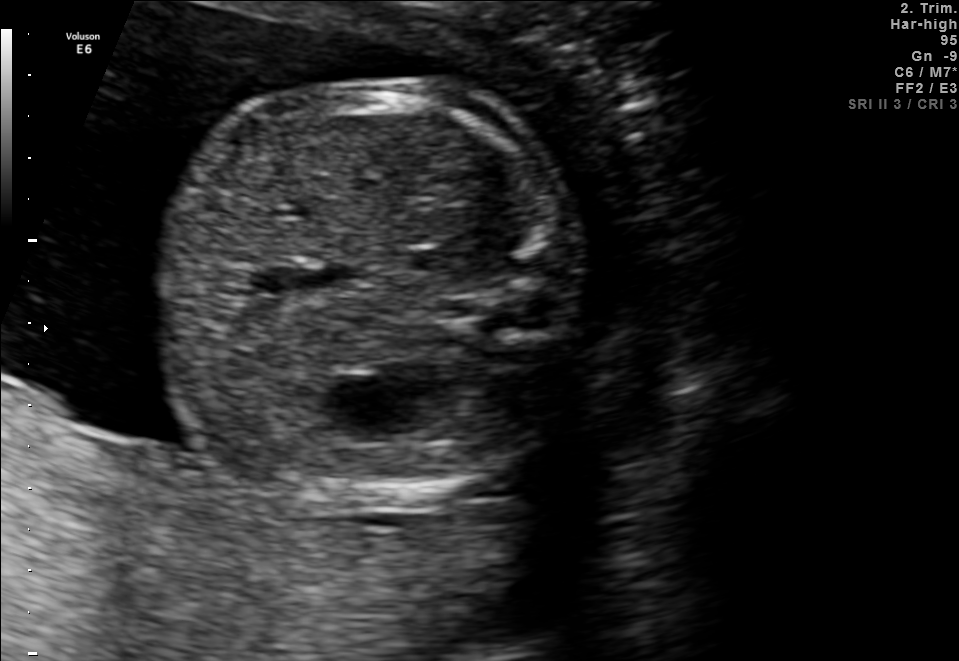
Identify the standard plane in this ultrasound image: fetal abdomen, fetal brain, fetal femur, fetal thorax, maternal cervix, or other. If it's fetal brain and one of the three standard brain planes (trans-thalamic, trans-cerebellum, trans-ventricular), name which.

Fetal abdomen